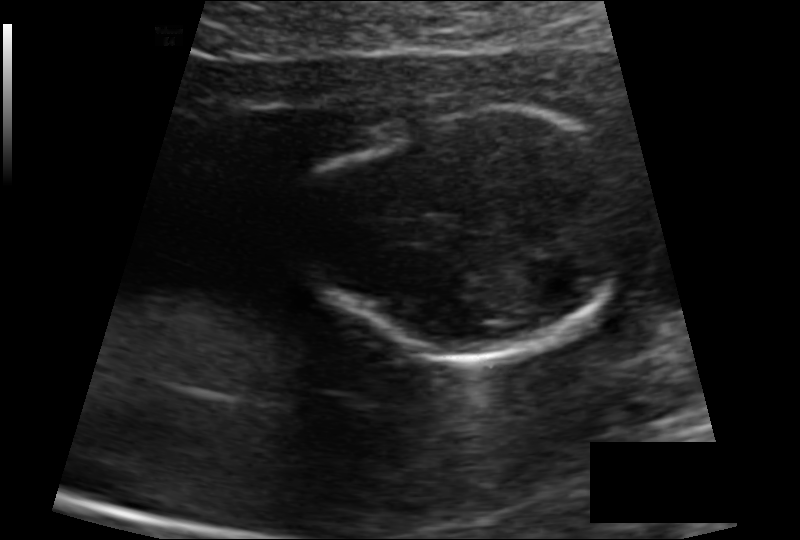
Fetal head ultrasound. Image width: 87.9 mm. Locate the fetal head and, if visible, the cavum septum pellucidum (CSP) and lateral ventricle (LV). Give bounding boxes as [x1,y1,x2,y2].

Head: [304,108,633,357]